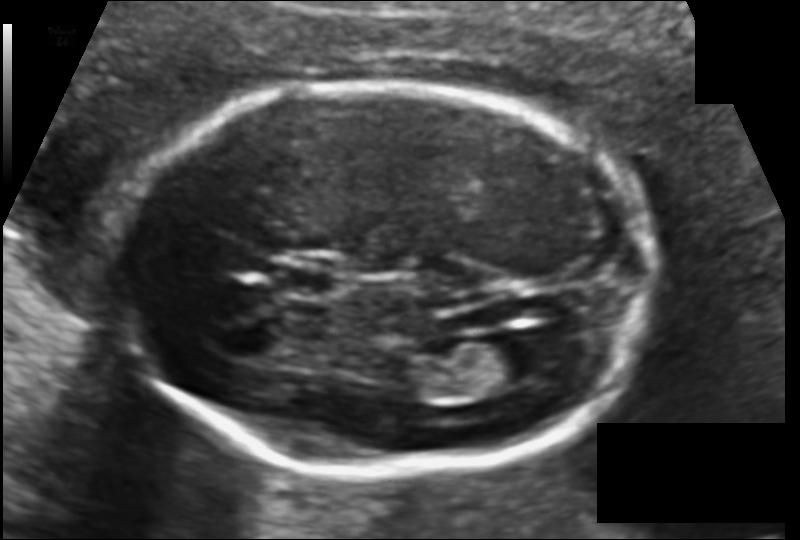
Fetal head ultrasound. Image width: 90.6 mm. Give [x1,y1,x2,y2] bounding boxes for each visible structure among: fetal head, CSP, LV.

Head: [122,84,657,474]
CSP: [281,265,337,300]
Lateral ventricle: [476,330,562,389]